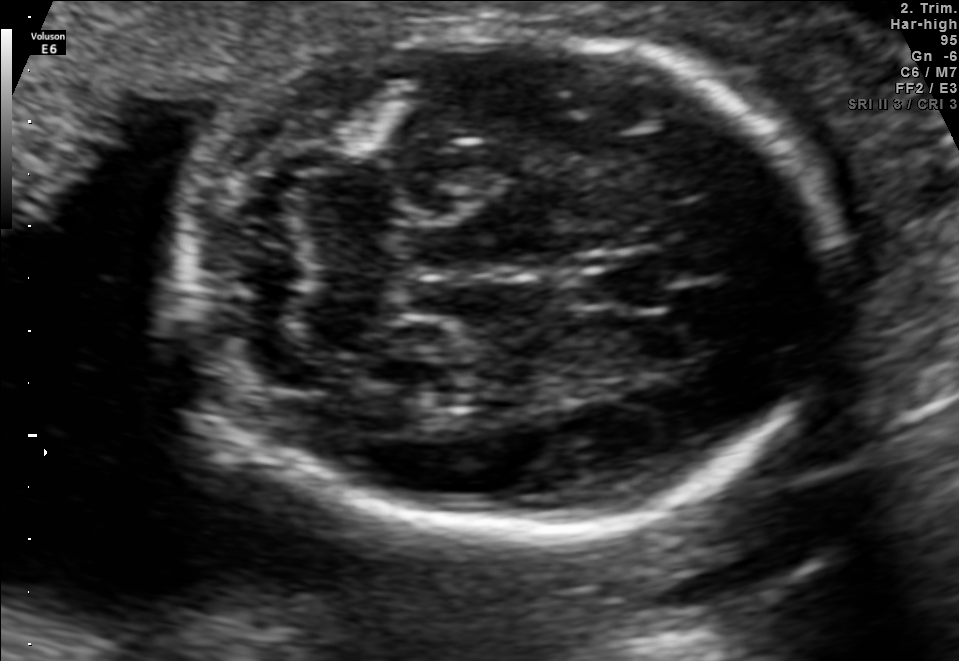
Fetal brain, trans-cerebellum plane. Locate the fetal head.

Head: [182,25,835,536]